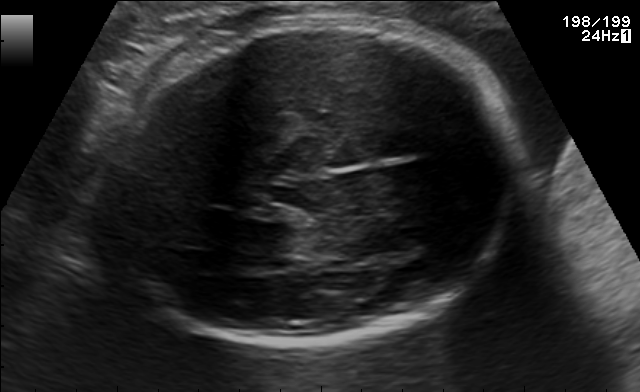
Fetal brain, trans-thalamic plane. Give [x1,y1,x2,y2] bounding boxes for each visible structure among: fetal head, CSP, LV.

Head: [106,17,517,346]